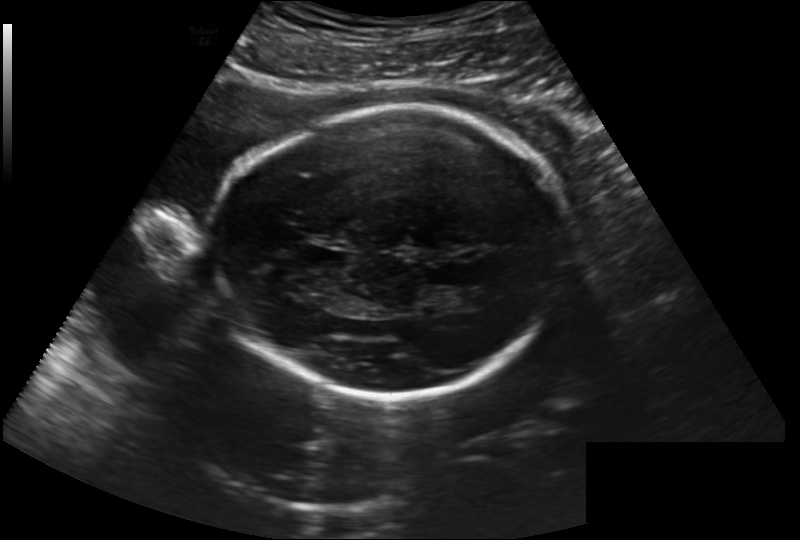
Fetal head ultrasound. Image width: 177.2 mm. Locate the fetal head.

Head: [214,107,568,399]